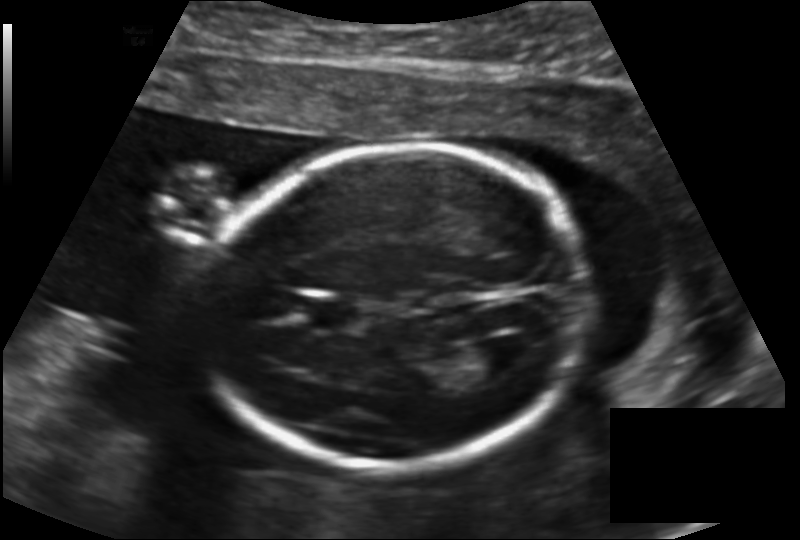
In this fetal head ultrasound, give bounding boxes for the head outline, cavum septum pellucidum (CSP), and lateral ventricle (LV), where visible. Image width: 117.6 mm.

Head: [203,144,584,468]
CSP: [308,298,360,329]
Lateral ventricle: [464,329,537,382]